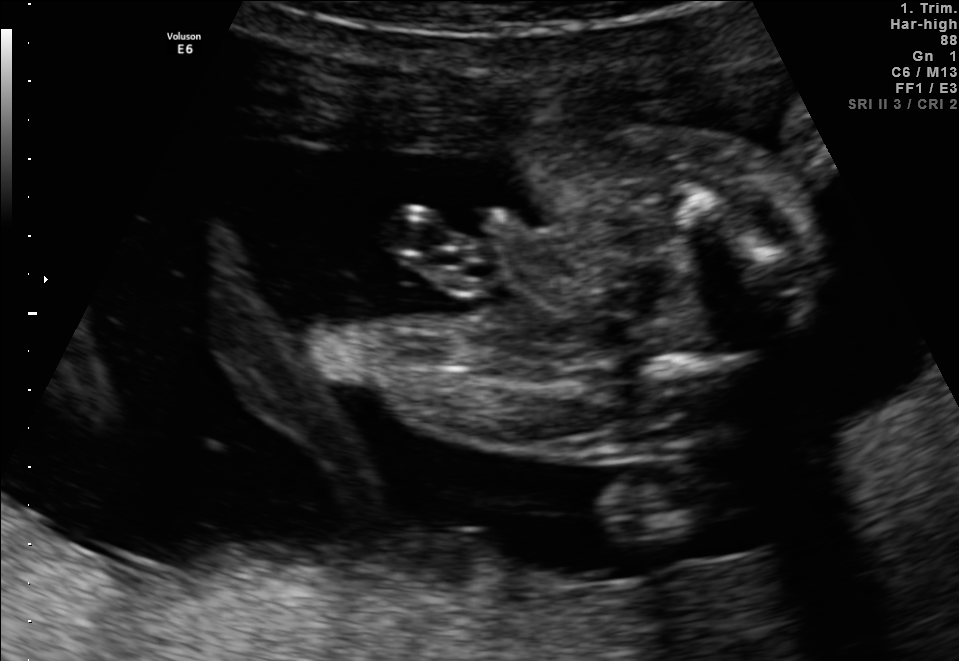
This is a 2D ultrasound frame. Does it show fetal abdomen, fetal brain, fetal femur, fetal thorax, maternal cervix, or other? If it's fetal brain and one of the three standard brain planes (trans-thalamic, trans-cerebellum, trans-ventricular), name which.

Other